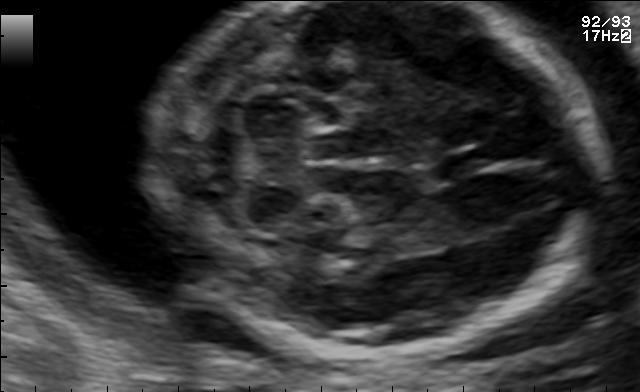
Which standard ultrasound plane is shown: fetal abdomen, fetal brain, fetal femur, fetal thorax, maternal cervix, or other? If it's fetal brain and one of the three standard brain planes (trans-thalamic, trans-cerebellum, trans-ventricular), name which.

Fetal brain (trans-cerebellum plane)